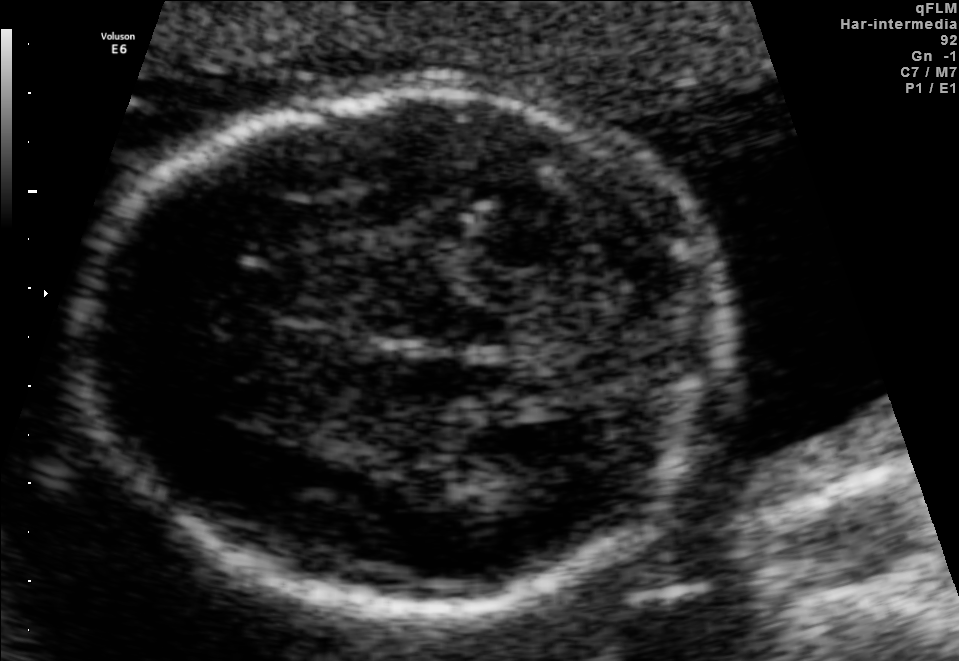
In this fetal brain, trans-thalamic plane, give bounding boxes for the head outline, cavum septum pellucidum (CSP), and lateral ventricle (LV), where visible.

Head: [77,91,740,604]